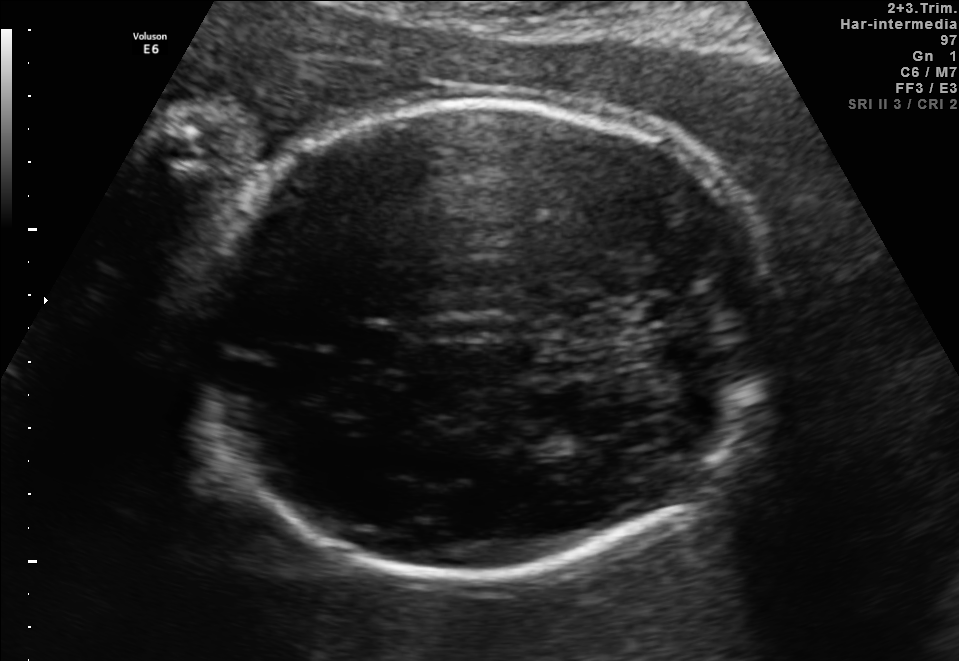
Fetal brain, trans-thalamic plane. Locate the fetal head.

Head: [187,100,776,583]